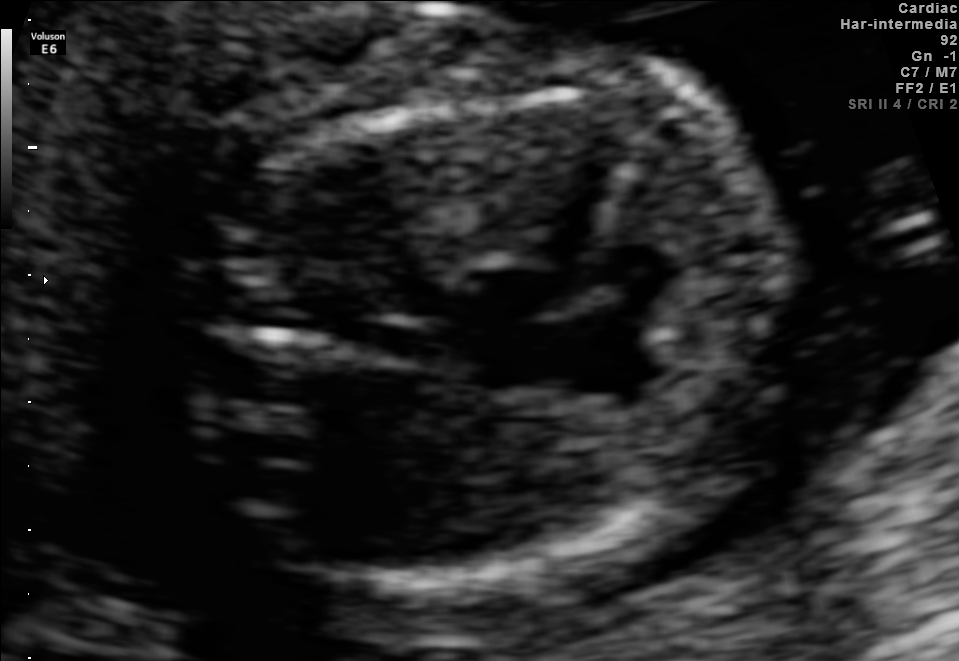
This is a 2D ultrasound frame. Does it show fetal abdomen, fetal brain, fetal femur, fetal thorax, maternal cervix, or other? If it's fetal brain and one of the three standard brain planes (trans-thalamic, trans-cerebellum, trans-ventricular), name which.

Fetal thorax